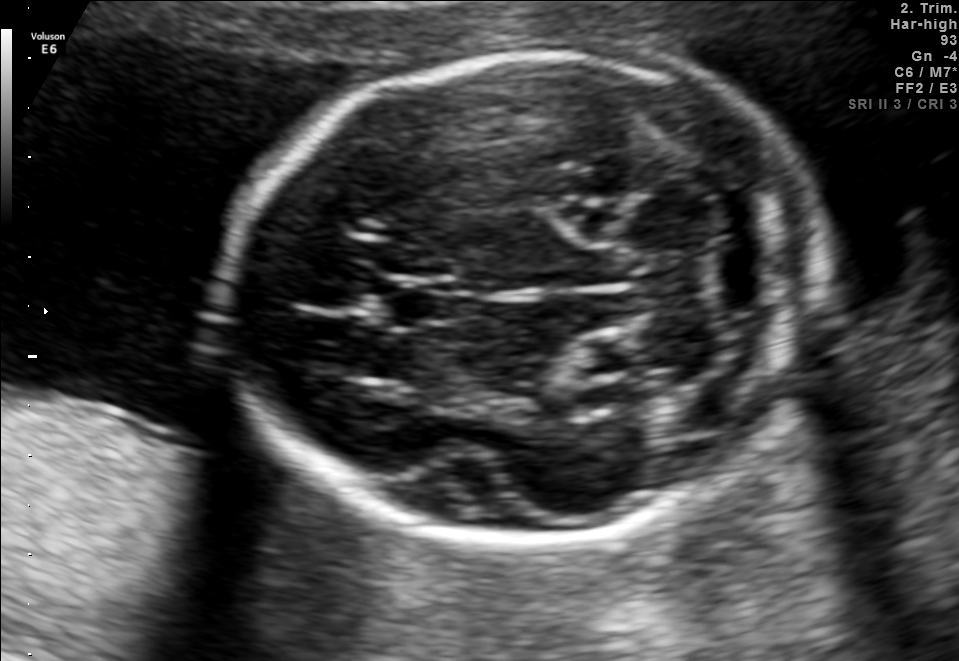
Fetal brain, trans-cerebellum plane. Locate the fetal head.

Head: [228,54,819,539]